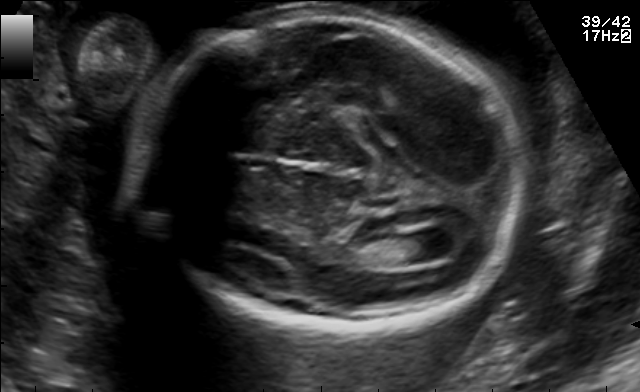
Fetal brain, trans-ventricular plane. Locate the fetal head.

Head: [128,3,537,334]